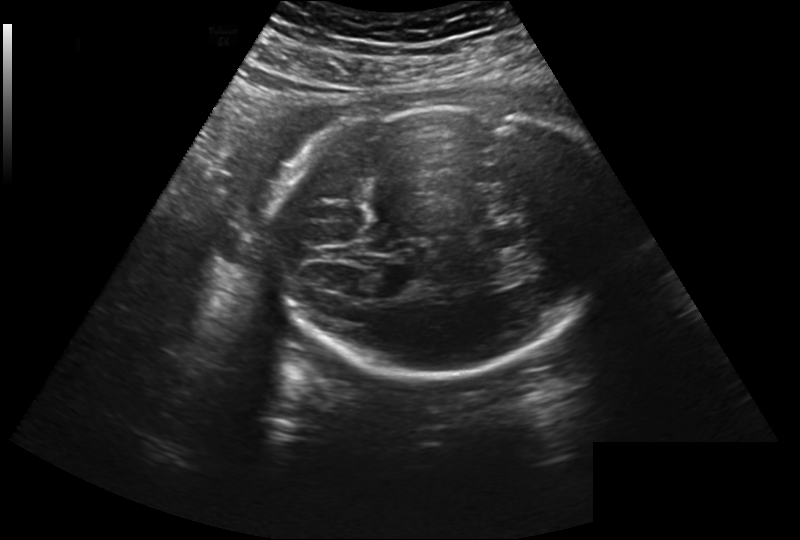
Measure the fetal head circumference shown in this ultrasound image. Image width: 208.3 mm.

Head circumference: 264.3 mm.